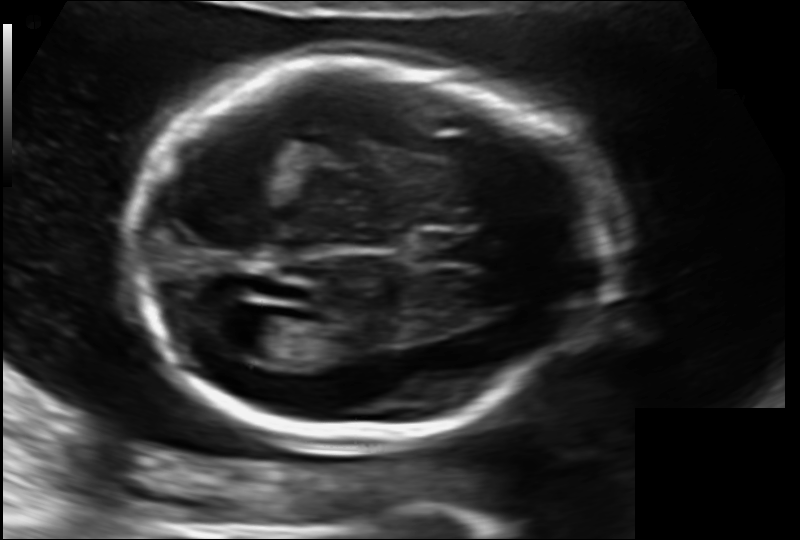
Fetal head ultrasound. Image width: 103.9 mm. Where is the cavum septum pellucidum?

CSP bounding box: [416,233,485,264]